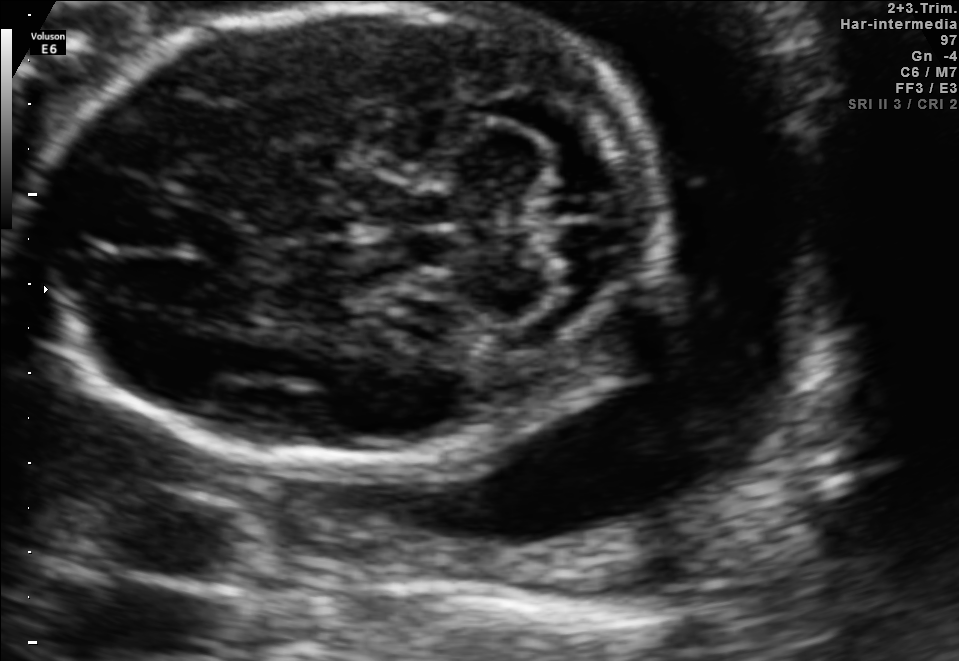
Fetal brain, trans-cerebellum plane. Locate the fetal head and, if visible, the cavum septum pellucidum (CSP) and lateral ventricle (LV). Give bounding boxes as [x1,y1,x2,y2].

Head: [39,3,664,472]
CSP: [167,199,252,270]